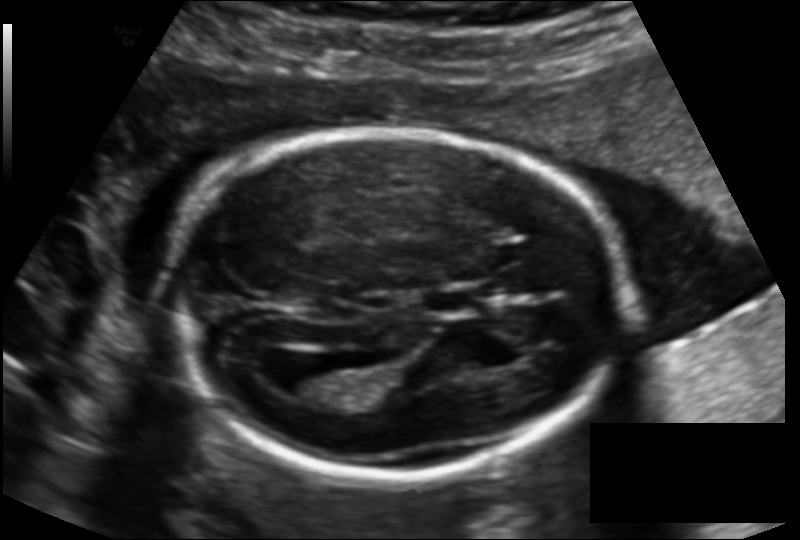
In this fetal head ultrasound, give the bounding box of the fetal head. Image width: 109.0 mm.

[165,130,630,475]